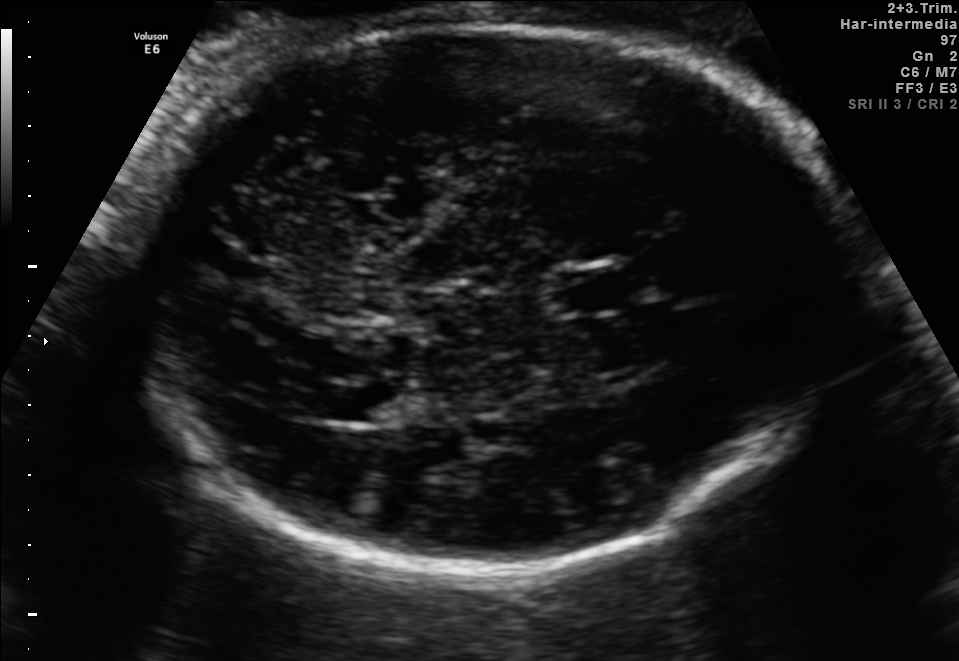
Fetal brain, trans-thalamic plane. Locate the fetal head.

Head: [135,26,852,569]